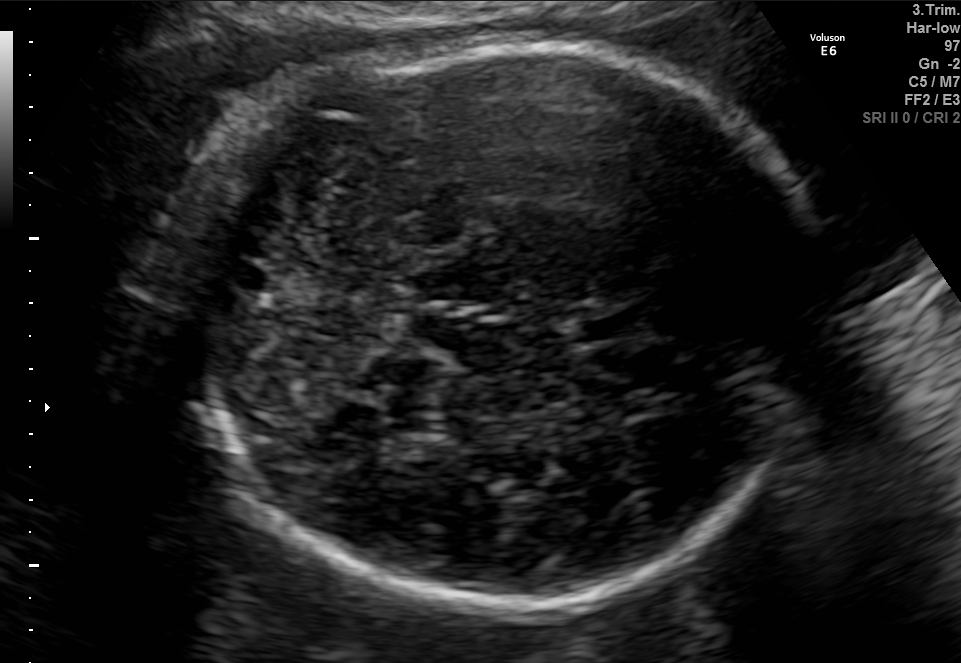
Fetal brain, trans-cerebellum plane. Where is the cavum septum pellucidum?

CSP bounding box: [571,309,645,345]